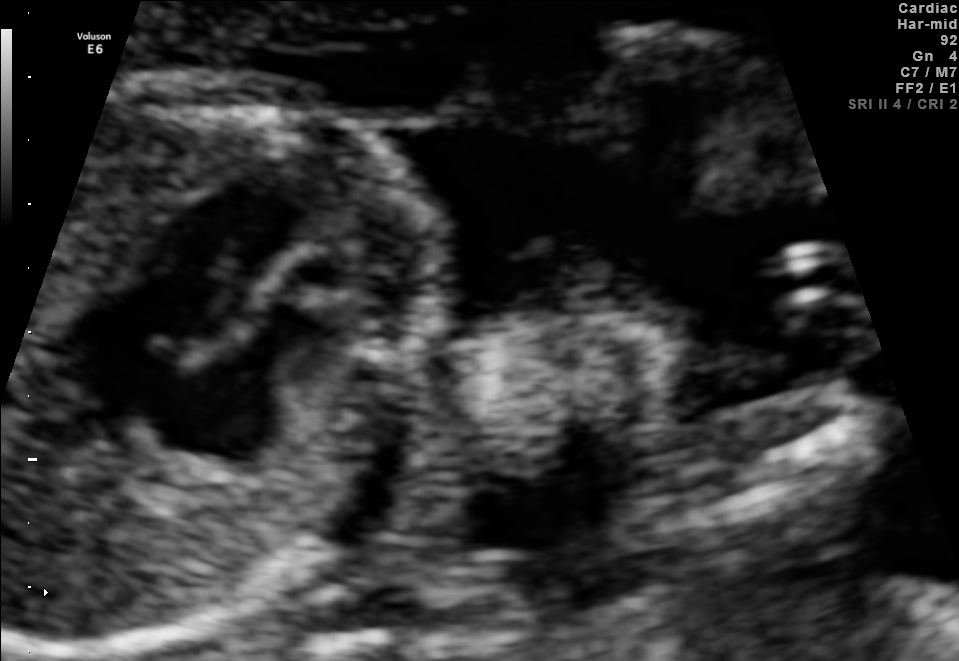
This is a 2D ultrasound frame. Does it show fetal abdomen, fetal brain, fetal femur, fetal thorax, maternal cervix, or other? If it's fetal brain and one of the three standard brain planes (trans-thalamic, trans-cerebellum, trans-ventricular), name which.

Fetal thorax